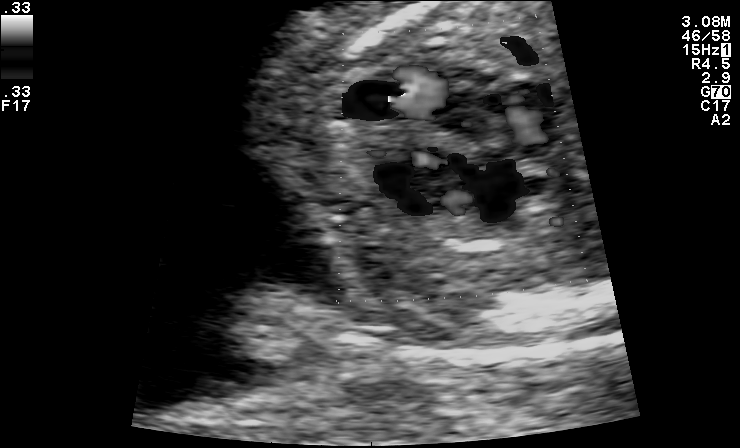
Which standard ultrasound plane is shown: fetal abdomen, fetal brain, fetal femur, fetal thorax, maternal cervix, or other? If it's fetal brain and one of the three standard brain planes (trans-thalamic, trans-cerebellum, trans-ventricular), name which.

Other